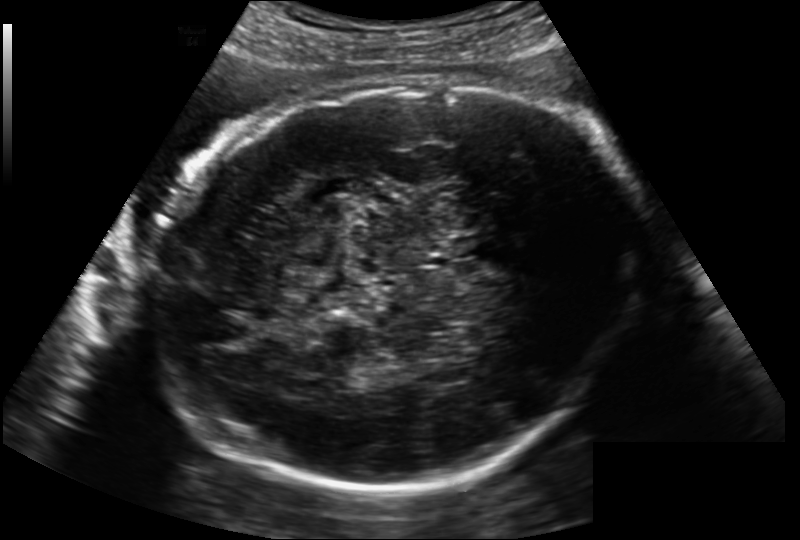
In this fetal head ultrasound, give the bounding box of the fetal head. Image width: 161.8 mm.

[157,70,640,498]